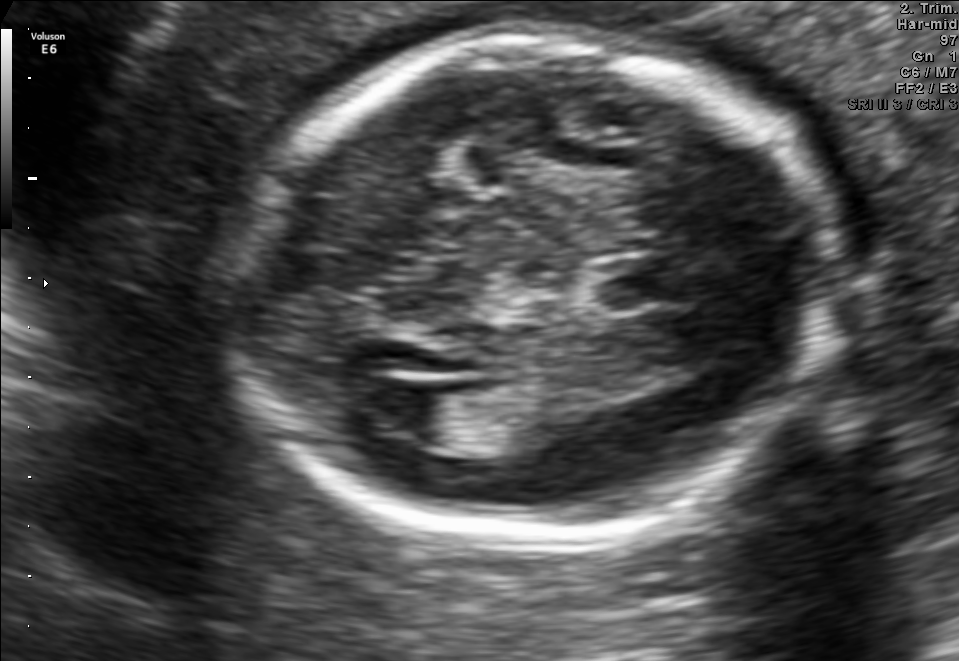
Fetal brain, trans-ventricular plane. Locate the fetal head and, if visible, the cavum septum pellucidum (CSP) and lateral ventricle (LV). Give bounding boxes as [x1,y1,x2,y2].

Head: [222,23,859,550]
Lateral ventricle: [363,374,449,441]